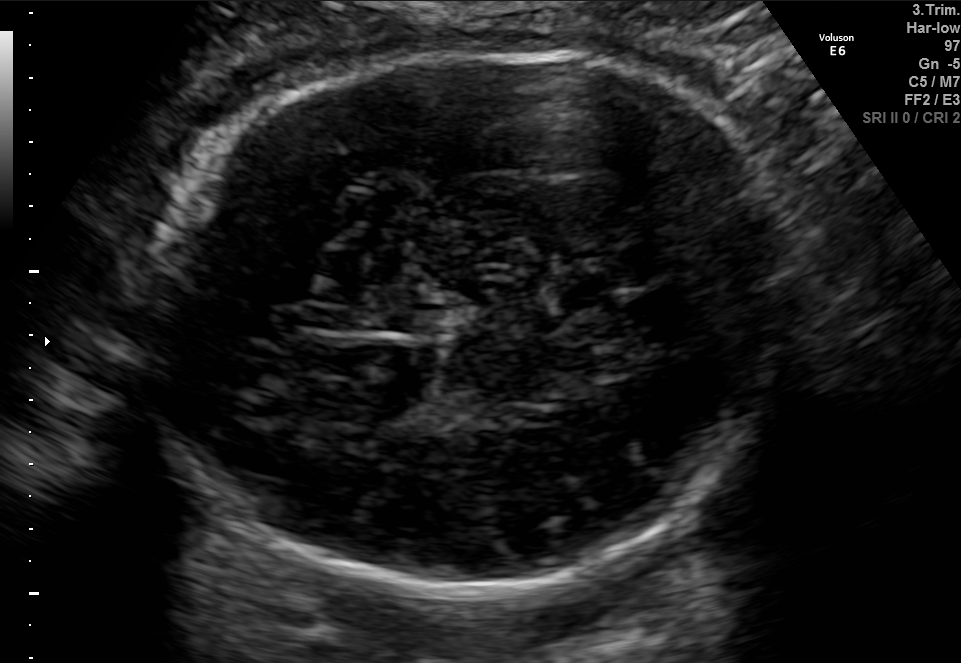
In this fetal brain, trans-thalamic plane, give the bounding box of the fetal head.

[158,49,797,592]